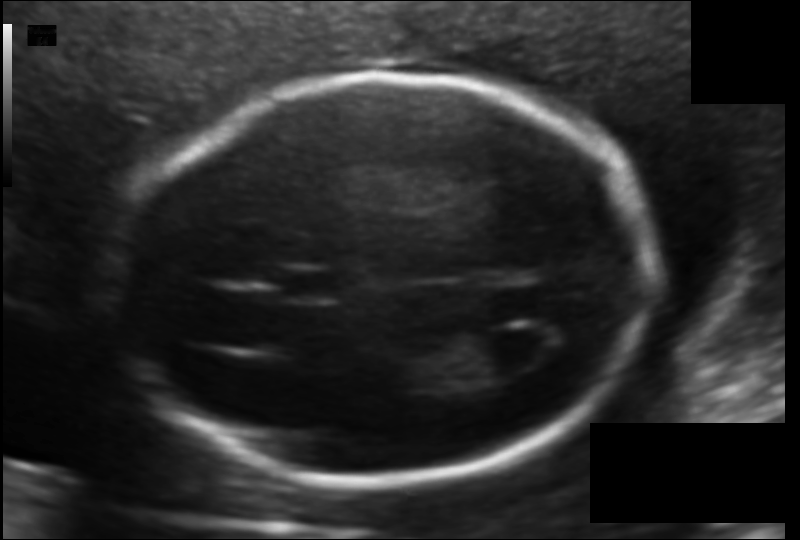
What is the fetal head circumference? Image width is 93.0 mm.

176.2 mm